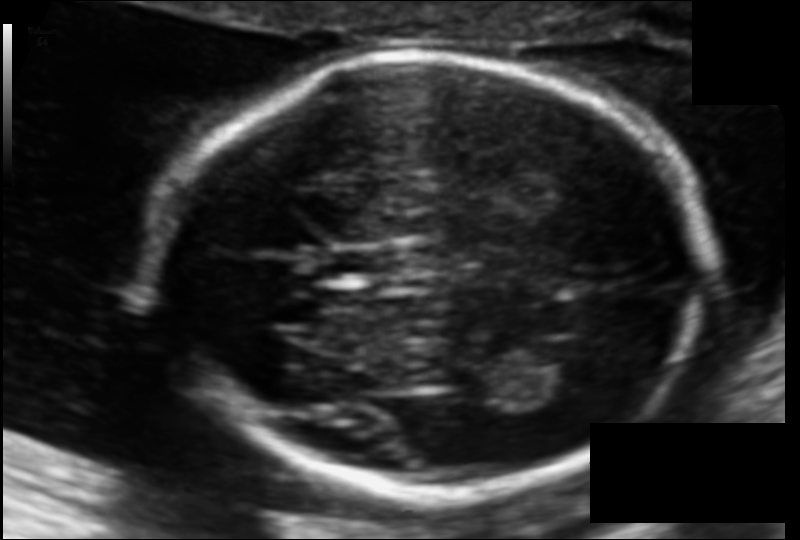
In this fetal head ultrasound, give bounding boxes for the head outline, cavum septum pellucidum (CSP), and lateral ventricle (LV), where visible. Image width: 86.8 mm.

Head: [154,54,704,491]
CSP: [329,249,393,278]
Lateral ventricle: [519,337,601,398]